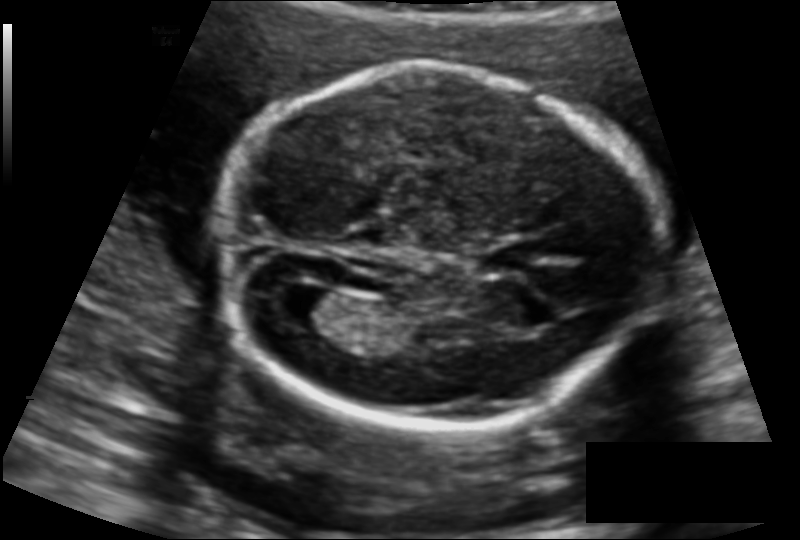
Fetal head ultrasound. Image width: 101.8 mm. Locate the lateral ventricle.

Lateral ventricle: [269,275,348,338]